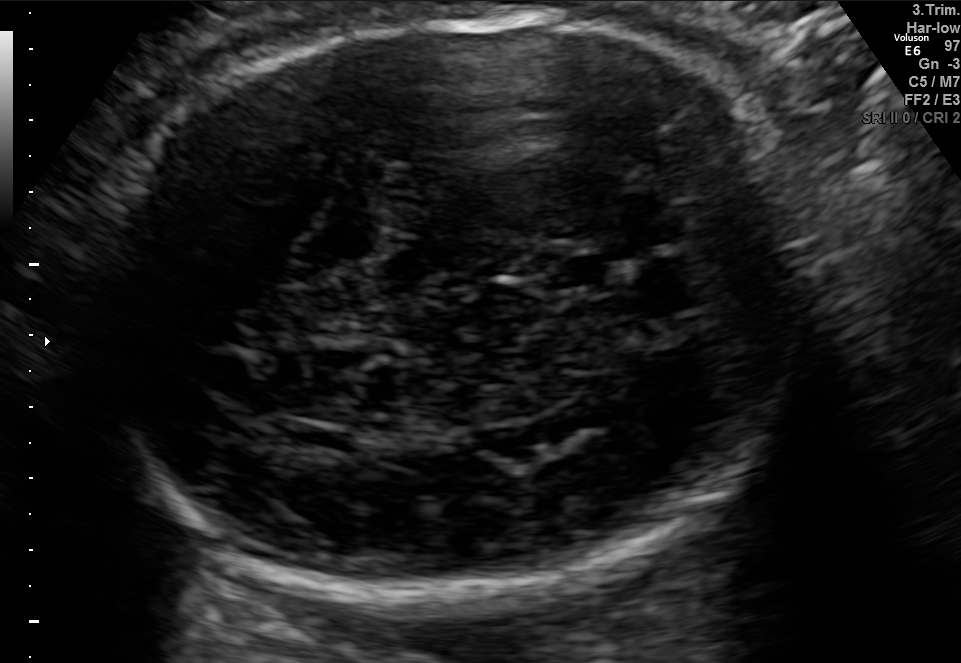
In this fetal brain, trans-thalamic plane, give the bounding box of the lateral ventricle.

[283,417,351,460]